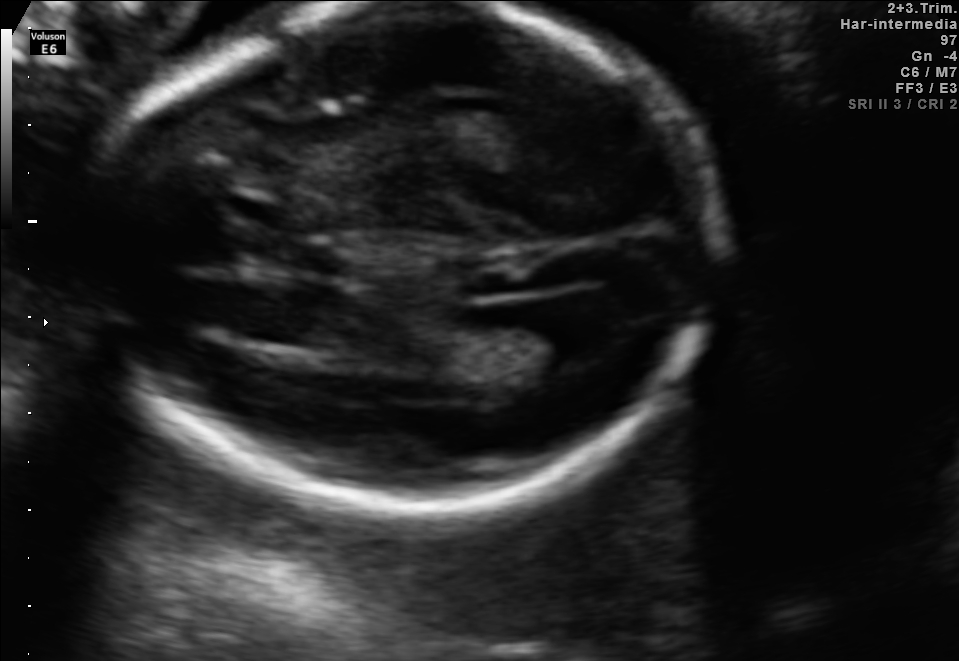
Fetal brain, trans-ventricular plane. Give [x1,y1,x2,y2] bounding boxes for each visible structure among: fetal head, CSP, LV.

Head: [74,1,741,526]
Lateral ventricle: [505,286,623,380]